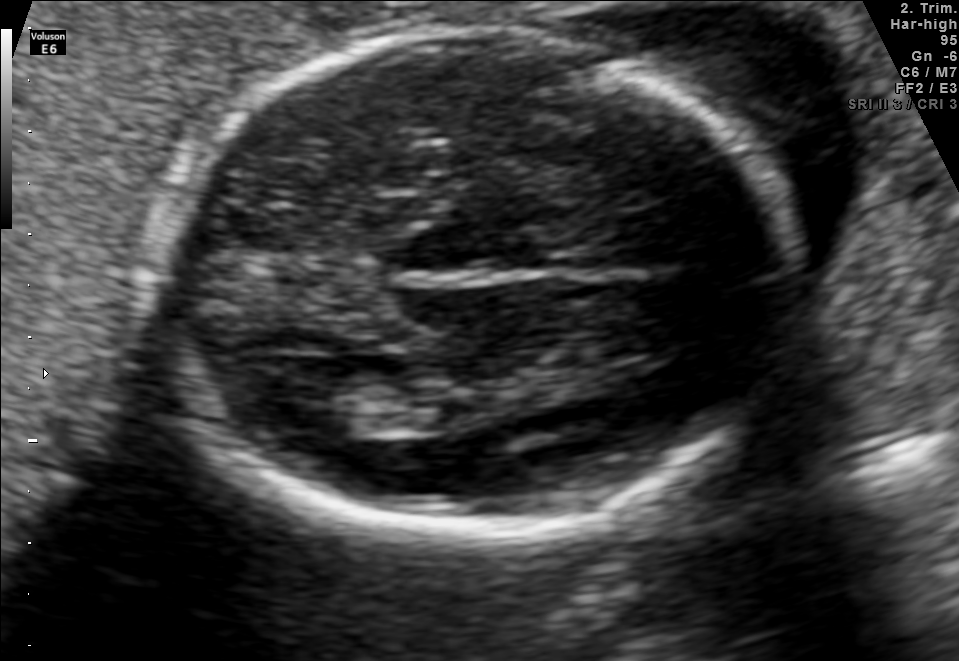
In this fetal brain, trans-thalamic plane, give the bounding box of the lateral ventricle.

[276,376,387,438]